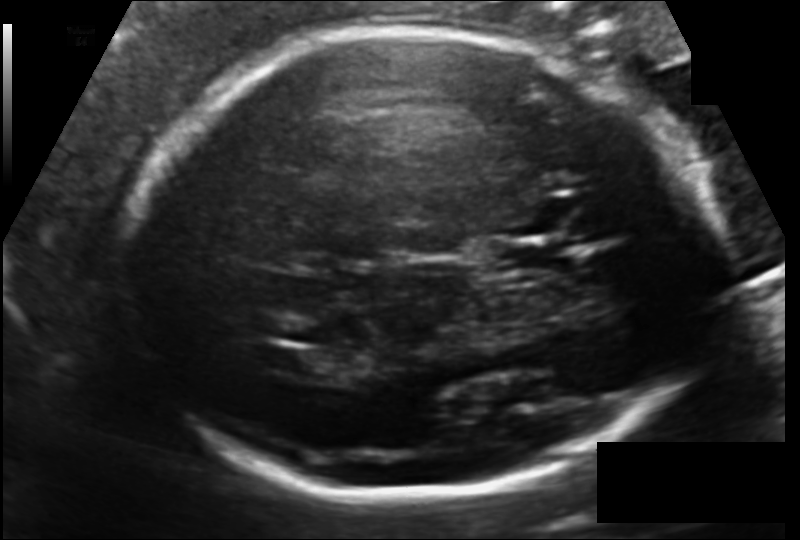
In this fetal head ultrasound, give the bounding box of the lateral ventricle. Image width: 106.4 mm.

[264,346,327,379]